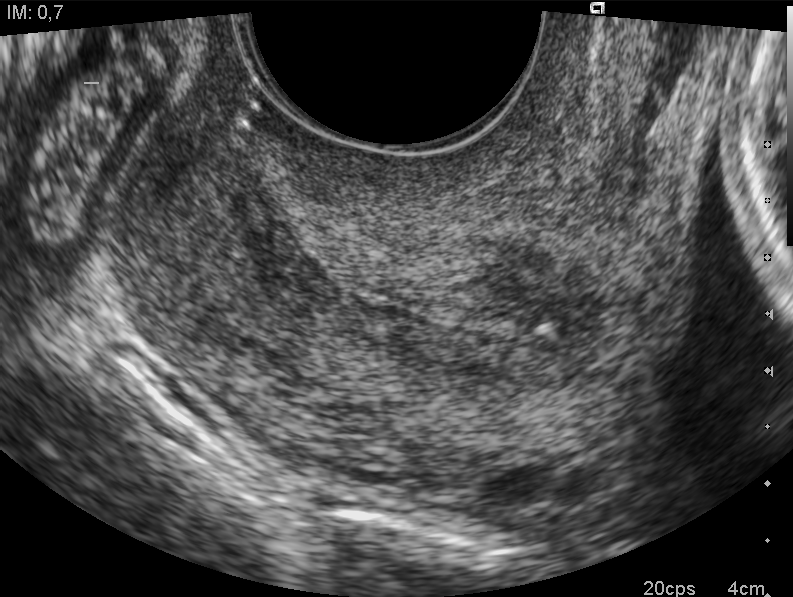
Classify this ultrasound image as one of these — fetal abdomen, fetal brain, fetal femur, fetal thorax, maternal cervix, or other. If it's fetal brain and one of the three standard brain planes (trans-thalamic, trans-cerebellum, trans-ventricular), name which.

Maternal cervix